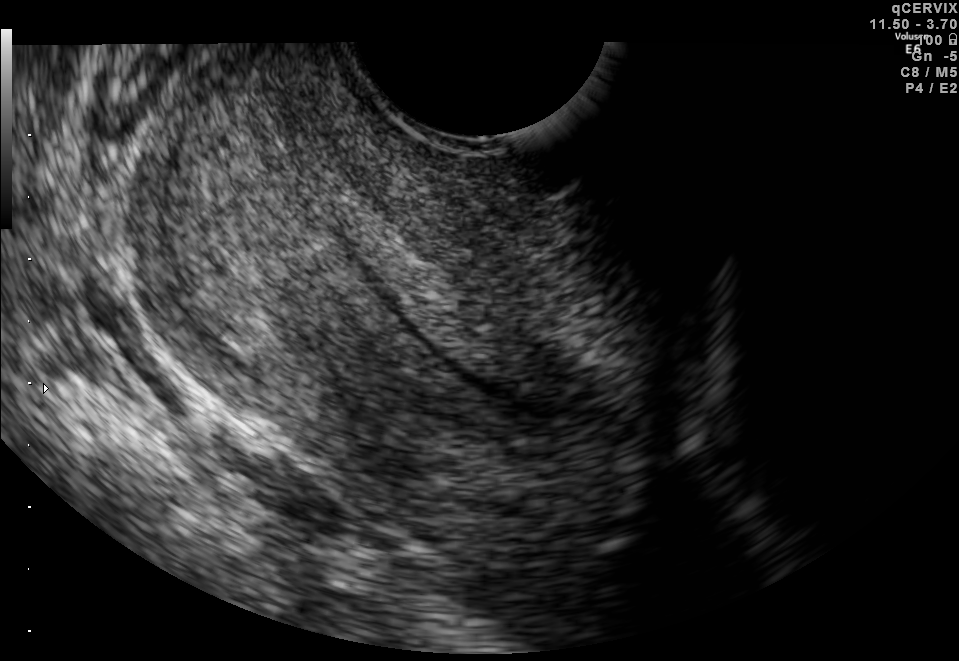
This is a 2D ultrasound frame. Does it show fetal abdomen, fetal brain, fetal femur, fetal thorax, maternal cervix, or other? If it's fetal brain and one of the three standard brain planes (trans-thalamic, trans-cerebellum, trans-ventricular), name which.

Maternal cervix